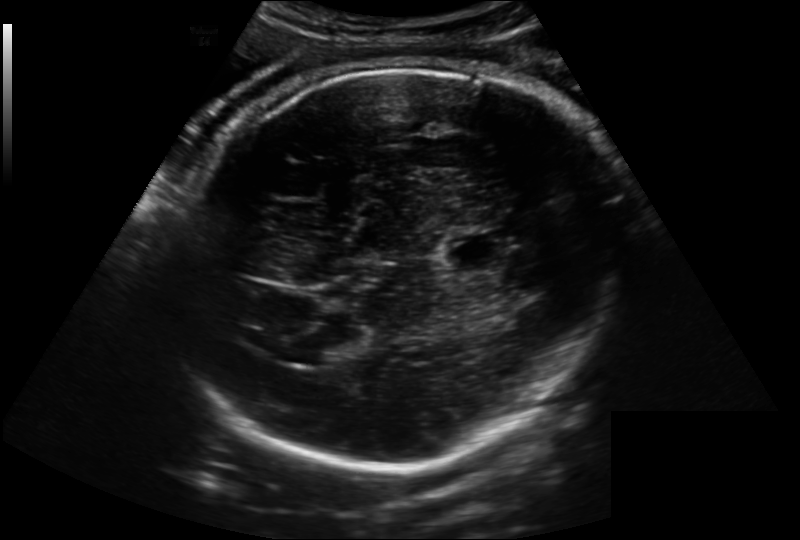
Fetal head ultrasound. Image width: 177.3 mm. Give [x1,y1,x2,y2] bounding boxes for each visible structure among: fetal head, CSP, LV.

Head: [171,63,626,467]
CSP: [441,226,518,280]
Lateral ventricle: [295,334,348,367]